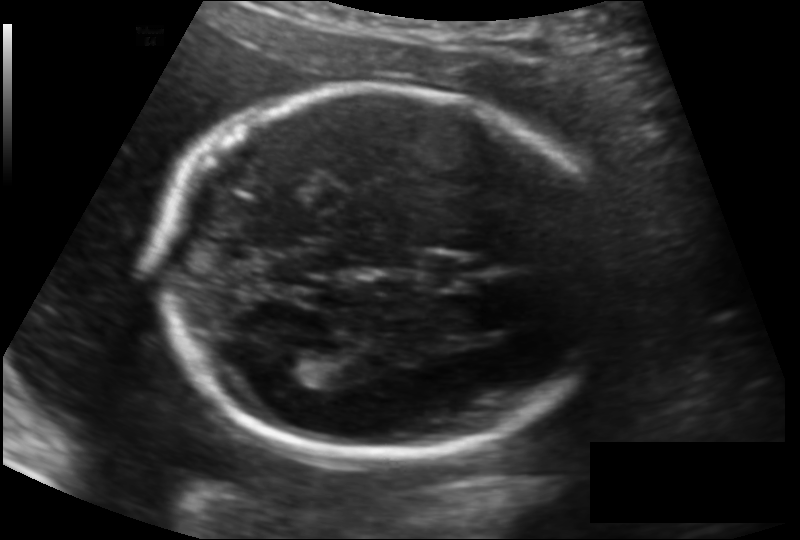
Estimate the fetal head circumference from this 2D ultrasound.

Head circumference: 181.0 mm (image width 107.5 mm).